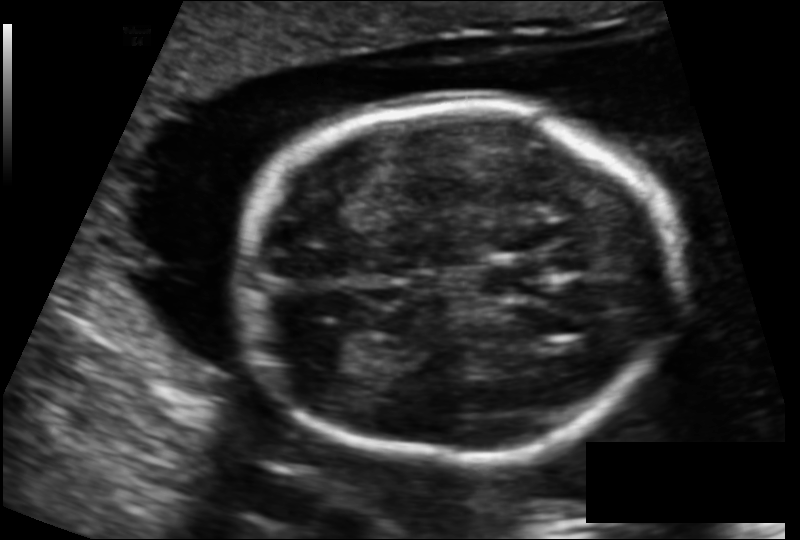
Fetal head ultrasound. Image width: 104.4 mm. Where is the cavum septum pellucidum?

CSP bounding box: [485,264,548,297]